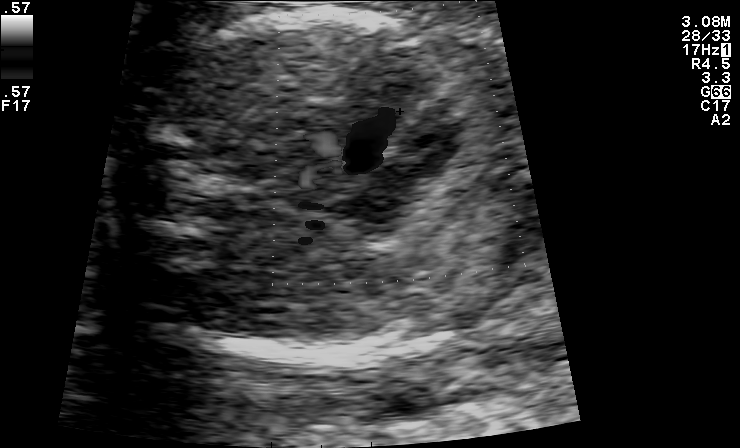
Identify the standard plane in this ultrasound image: fetal abdomen, fetal brain, fetal femur, fetal thorax, maternal cervix, or other. If it's fetal brain and one of the three standard brain planes (trans-thalamic, trans-cerebellum, trans-ventricular), name which.

Other